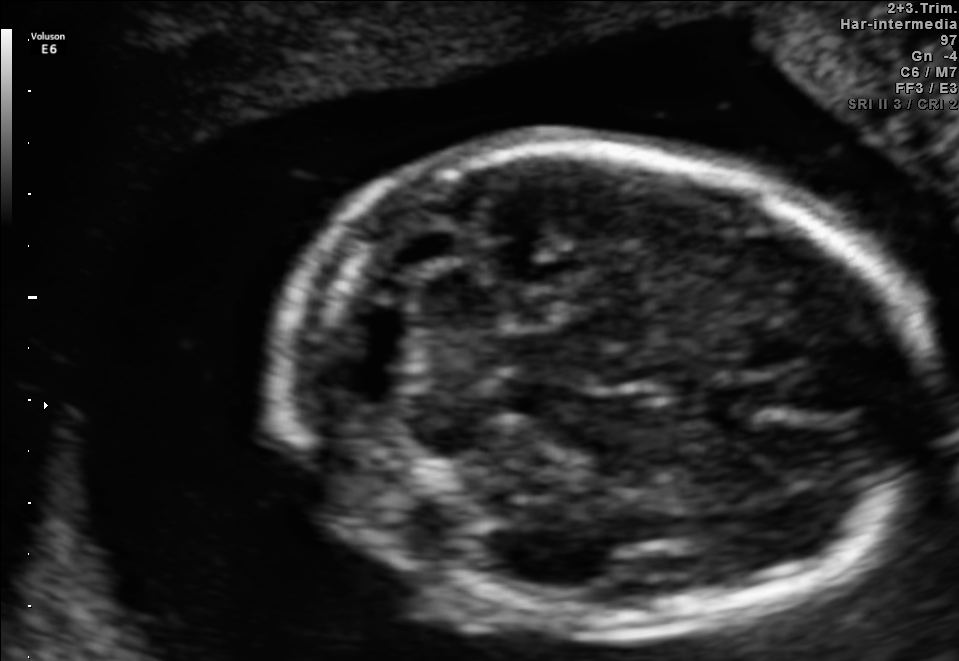
Fetal brain, trans-cerebellum plane. Where is the cavum septum pellucidum?

CSP bounding box: [697,375,780,427]